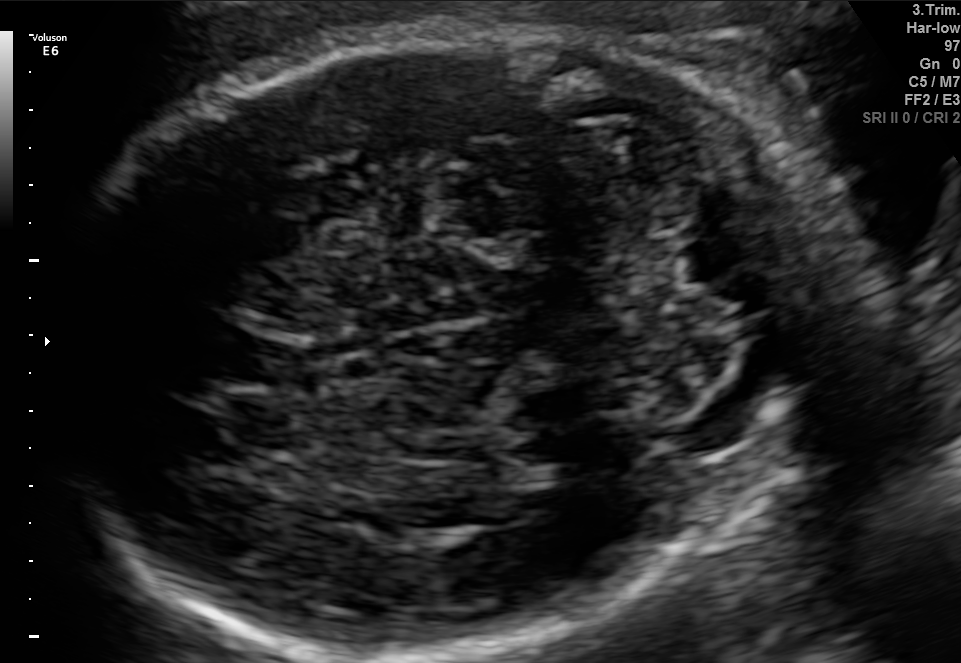
Fetal brain, trans-cerebellum plane. Locate the fetal head.

Head: [51,25,860,648]